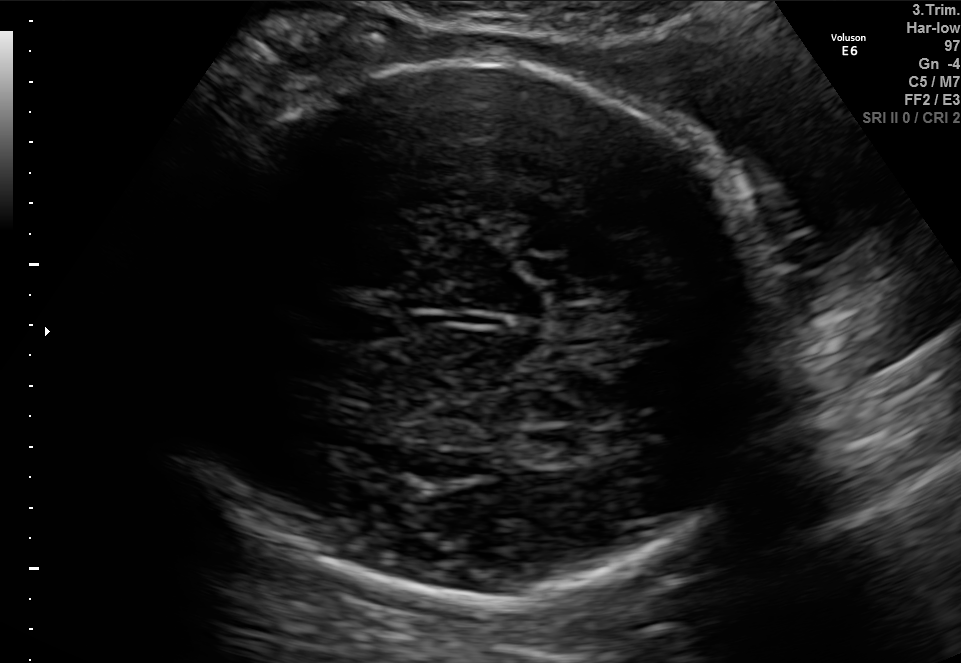
Fetal brain, trans-thalamic plane. Locate the cavum septum pellucidum.

CSP: [318,312,403,342]